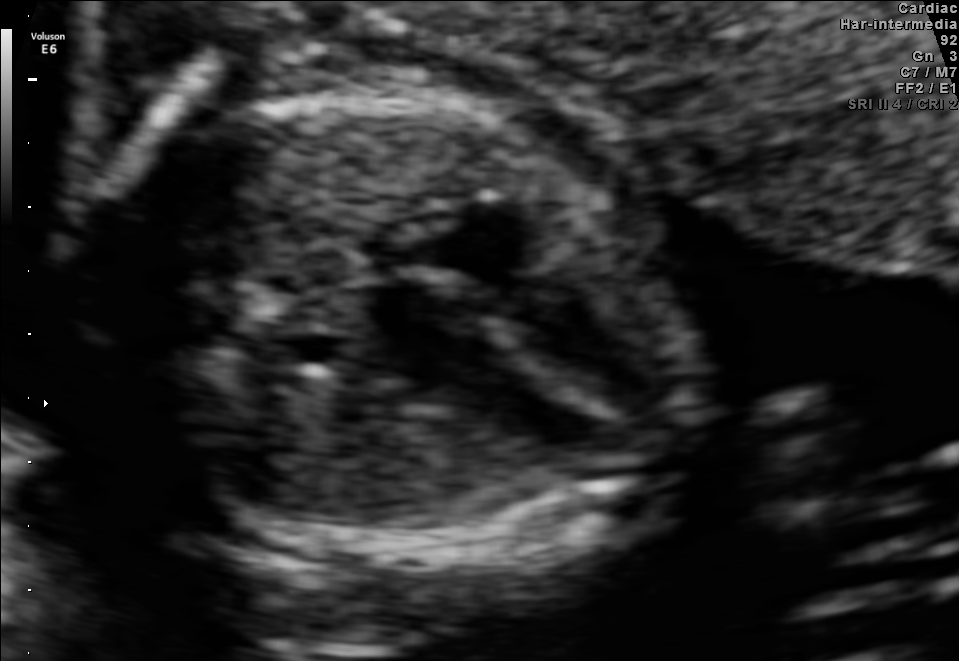
Classify this ultrasound image as one of these — fetal abdomen, fetal brain, fetal femur, fetal thorax, maternal cervix, or other. If it's fetal brain and one of the three standard brain planes (trans-thalamic, trans-cerebellum, trans-ventricular), name which.

Fetal thorax